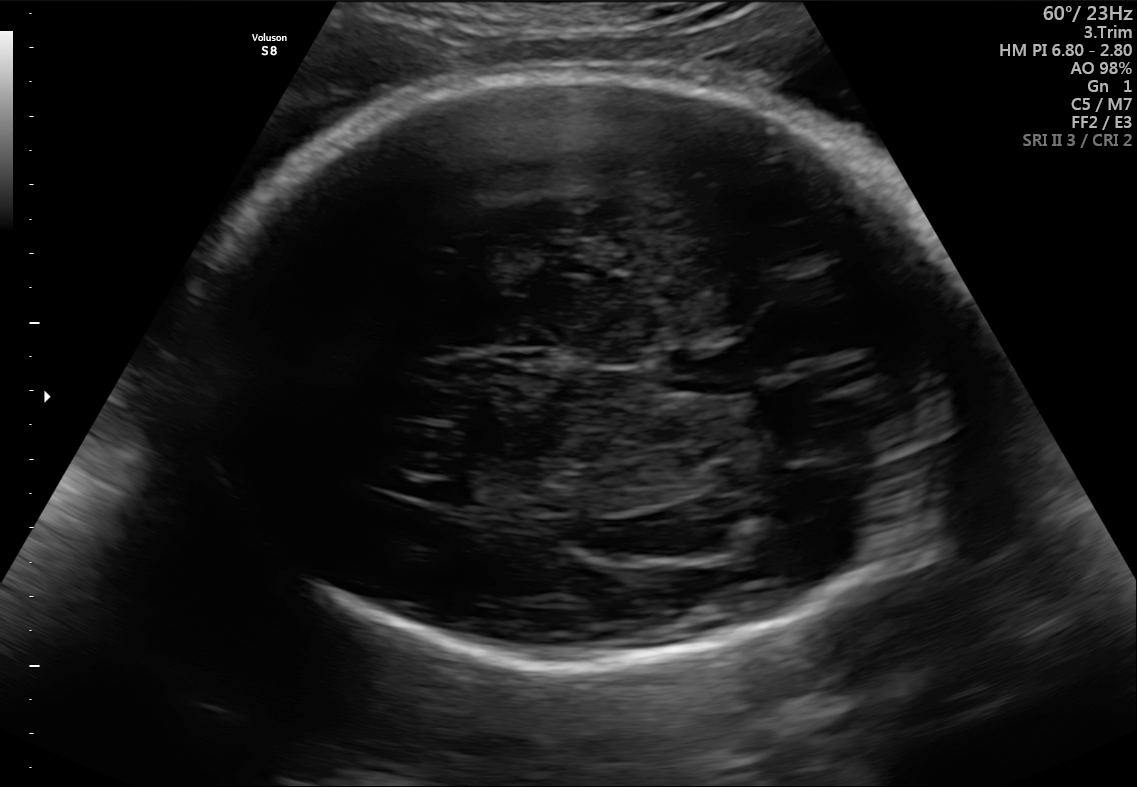
Fetal brain, trans-thalamic plane. Where is the cavum septum pellucidum?

CSP bounding box: [669,353,744,393]